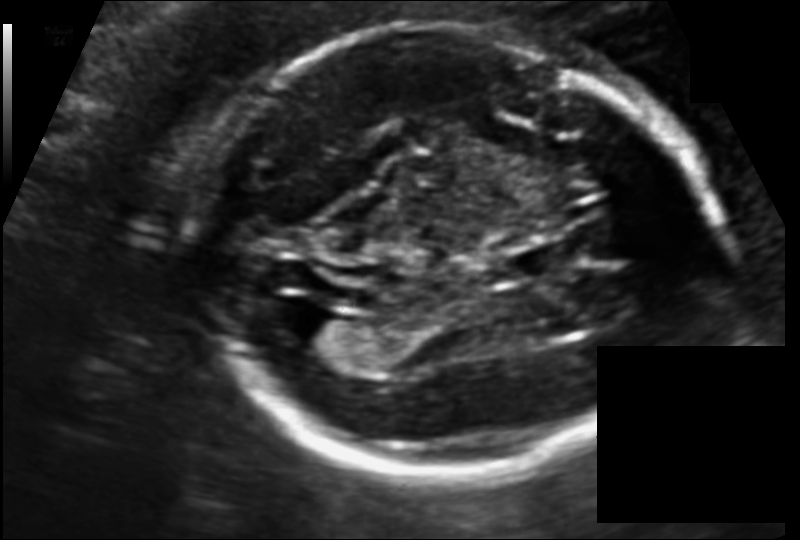
From this fetal ultrasound, estimate the head circumference (image width 94.5 mm).

Head circumference: 184.6 mm.